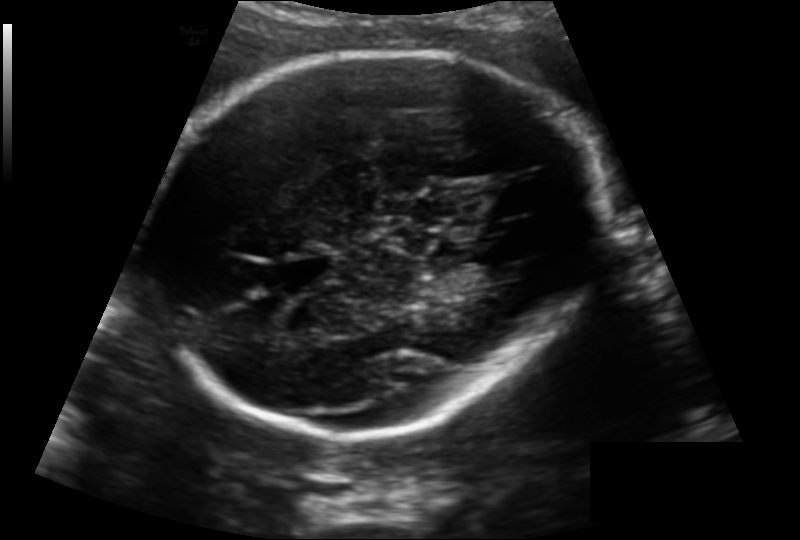
In this fetal head ultrasound, give bounding boxes for the head outline, cavum septum pellucidum (CSP), and lateral ventricle (LV), where visible. Image width: 130.3 mm.

Head: [147,47,596,435]
CSP: [272,247,340,296]